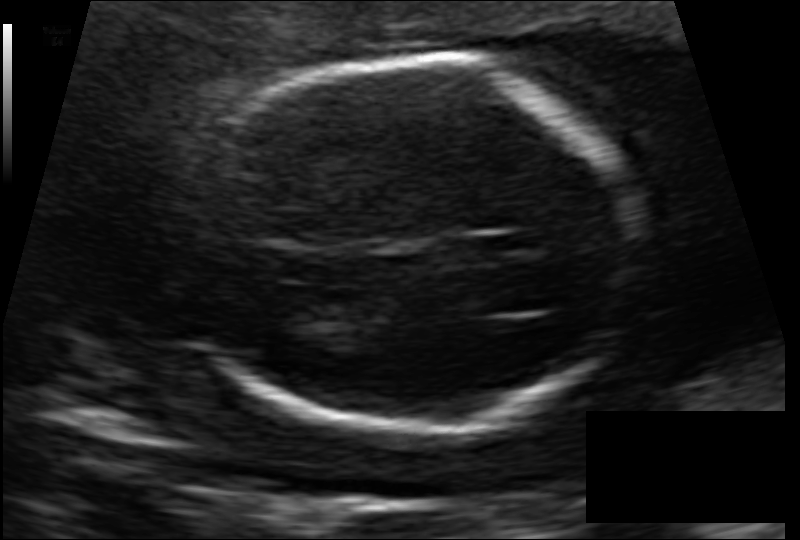
Fetal head ultrasound. Image width: 103.2 mm. Locate the fetal head and, if visible, the cavum septum pellucidum (CSP) and lateral ventricle (LV). Give bounding boxes as [x1,y1,x2,y2].

Head: [191,57,636,439]